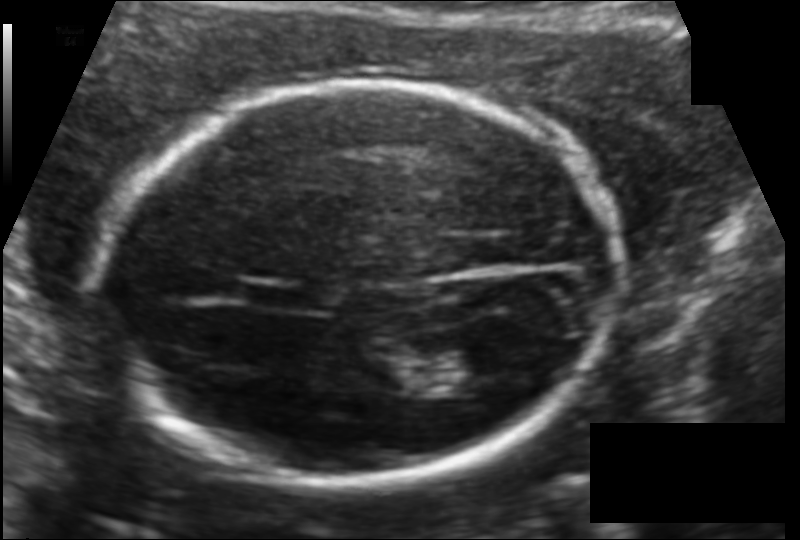
Fetal head ultrasound. Image width: 96.7 mm. Locate the cavum septum pellucidum.

CSP: [244,277,316,314]